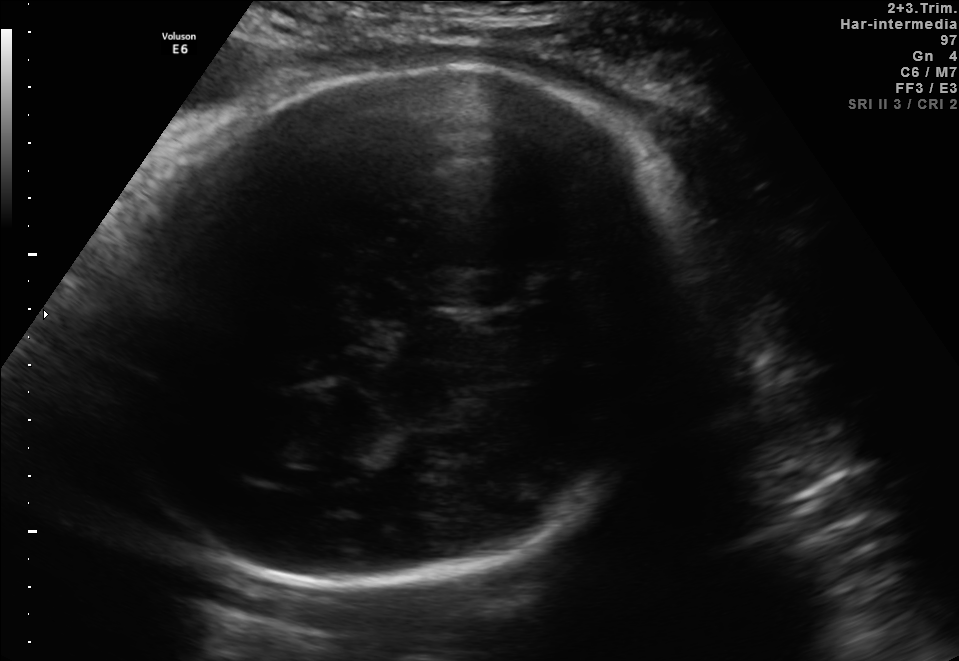
Fetal brain, trans-thalamic plane. Locate the fetal head and, if visible, the cavum septum pellucidum (CSP) and lateral ventricle (LV). Give bounding boxes as [x1,y1,x2,y2].

Head: [74,70,705,583]